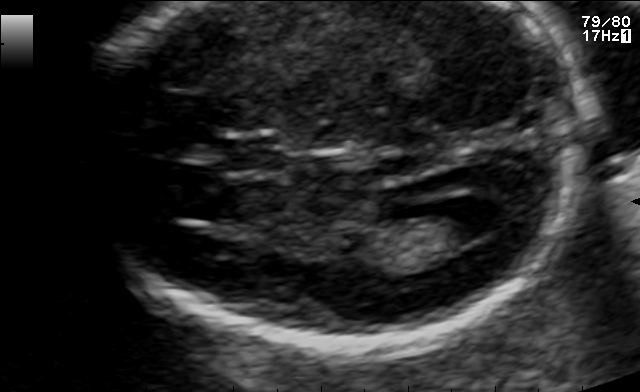
In this fetal brain, trans-ventricular plane, give bounding boxes for the cavum septum pellucidum (CSP) and lateral ventricle (LV), where visible.

CSP: [222,135,280,172]
Lateral ventricle: [424,184,511,251]